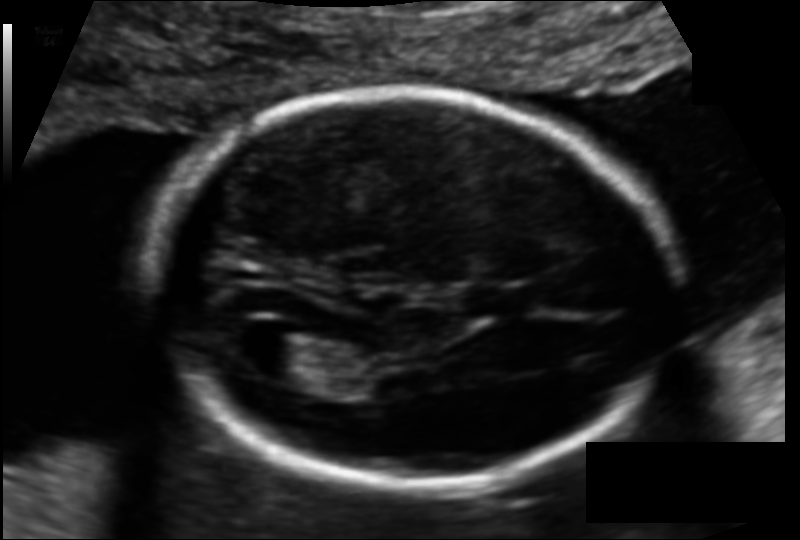
Estimate the fetal head circumference from this 2D ultrasound.

Head circumference: 169.0 mm (image width 91.1 mm).